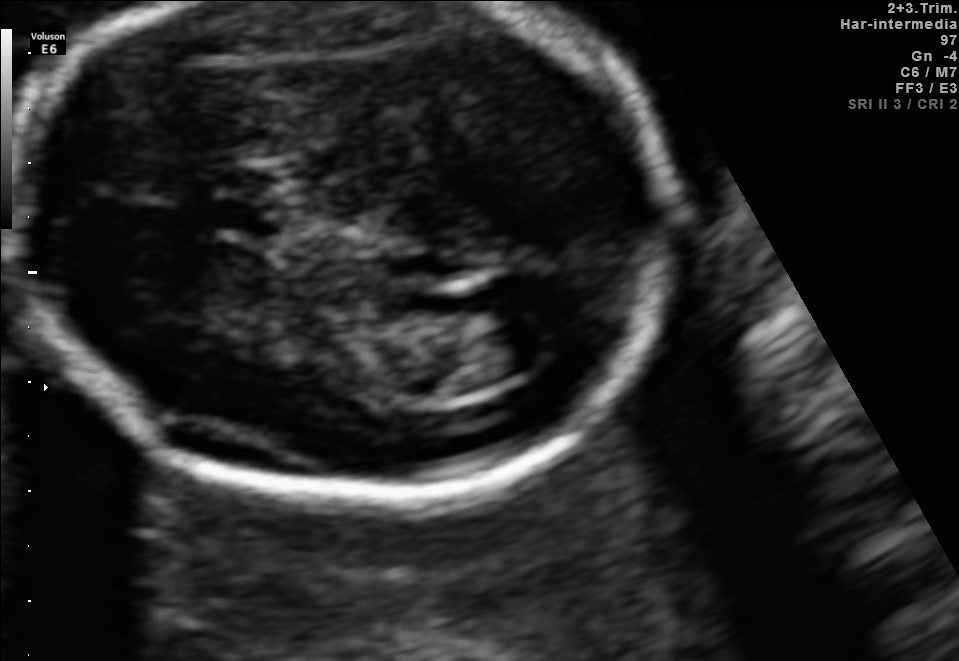
In this fetal brain, trans-ventricular plane, give the bounding box of the lateral ventricle.

[475,308,567,383]